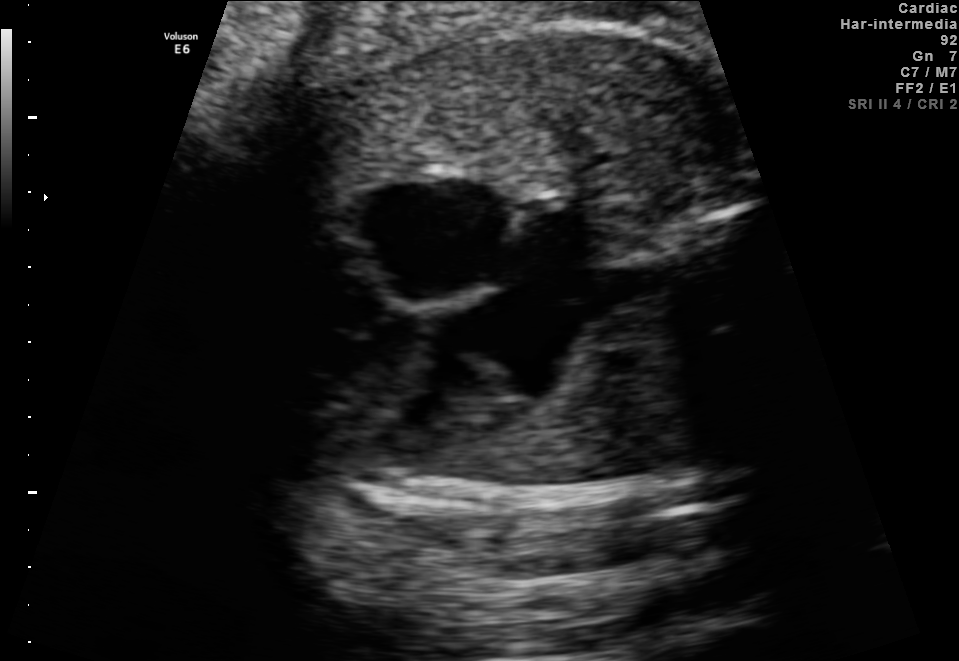
Classify this ultrasound image as one of these — fetal abdomen, fetal brain, fetal femur, fetal thorax, maternal cervix, or other. If it's fetal brain and one of the three standard brain planes (trans-thalamic, trans-cerebellum, trans-ventricular), name which.

Fetal thorax